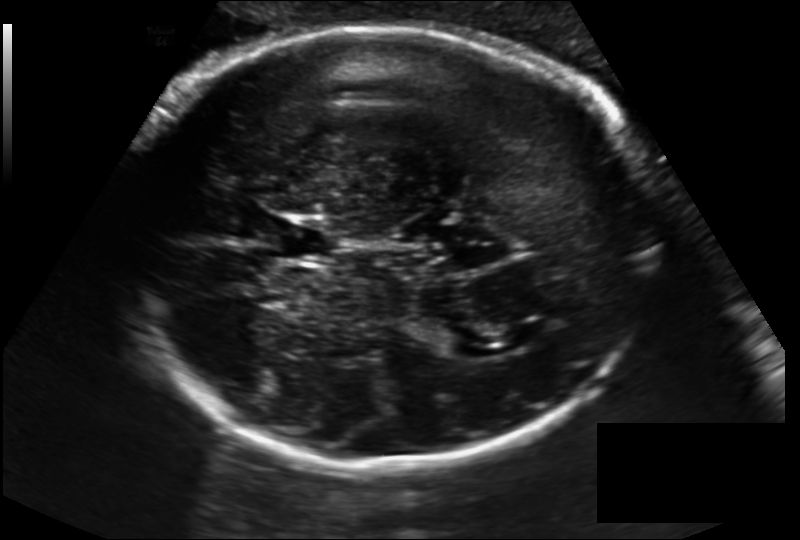
In this fetal head ultrasound, give the bounding box of the lateral ventricle. Image width: 155.1 mm.

[431,323,481,358]